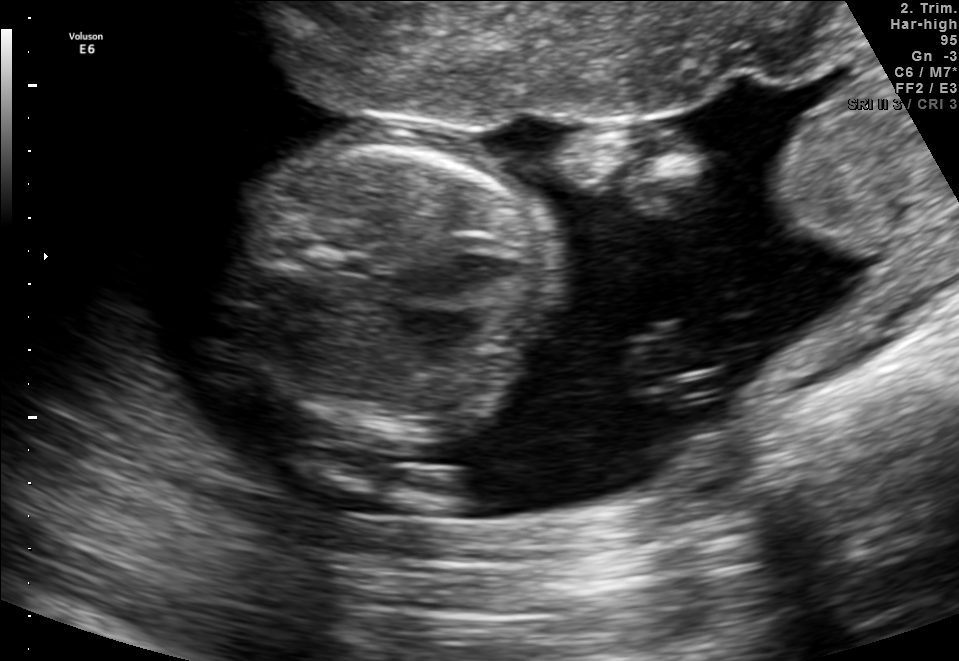
This is a 2D ultrasound frame. Does it show fetal abdomen, fetal brain, fetal femur, fetal thorax, maternal cervix, or other? If it's fetal brain and one of the three standard brain planes (trans-thalamic, trans-cerebellum, trans-ventricular), name which.

Fetal thorax